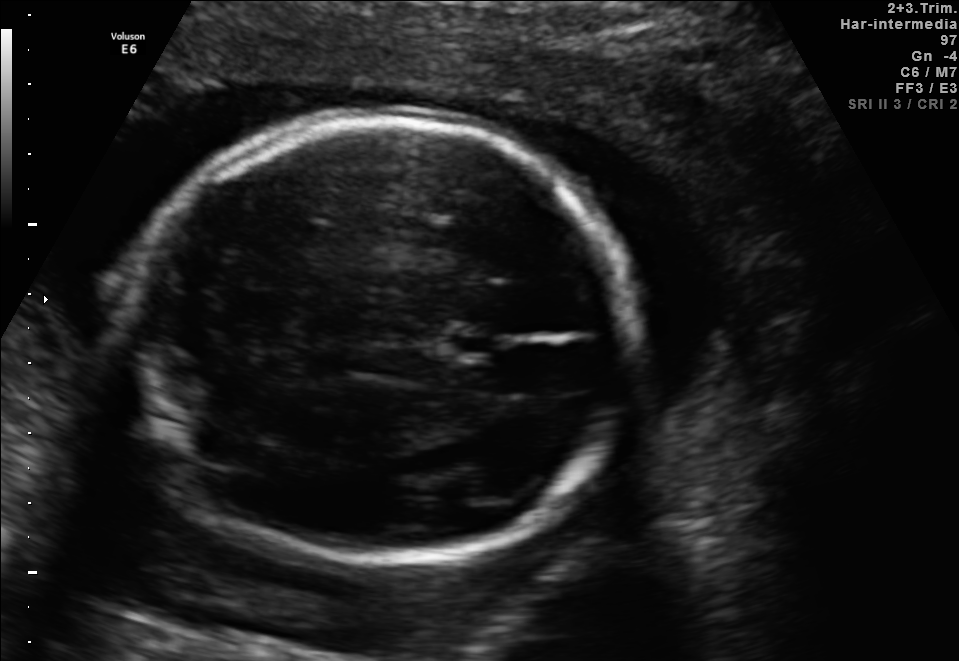
Which standard ultrasound plane is shown: fetal abdomen, fetal brain, fetal femur, fetal thorax, maternal cervix, or other? If it's fetal brain and one of the three standard brain planes (trans-thalamic, trans-cerebellum, trans-ventricular), name which.

Fetal brain (trans-thalamic plane)